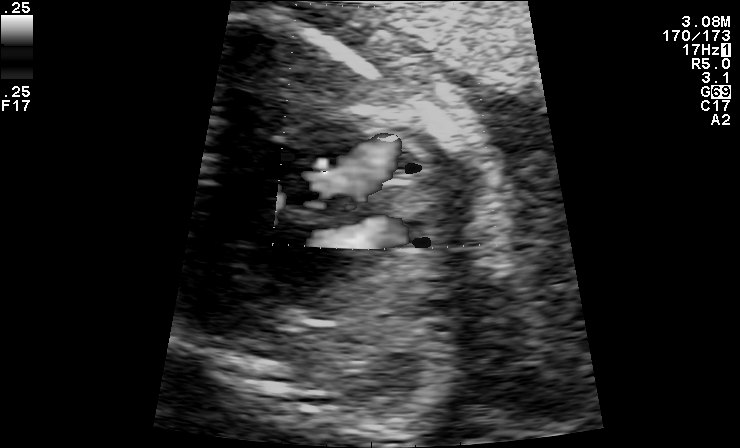
Classify this ultrasound image as one of these — fetal abdomen, fetal brain, fetal femur, fetal thorax, maternal cervix, or other. If it's fetal brain and one of the three standard brain planes (trans-thalamic, trans-cerebellum, trans-ventricular), name which.

Other